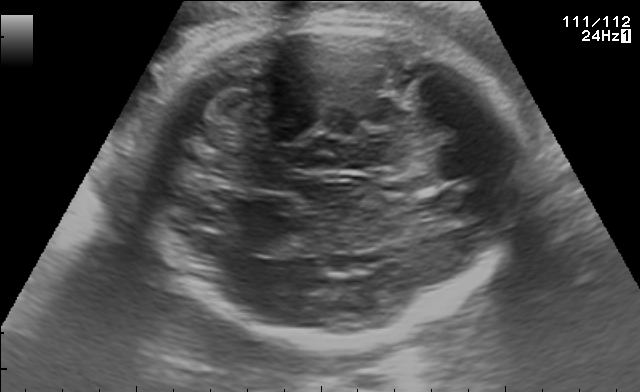
Fetal brain, trans-cerebellum plane. Locate the fetal head.

Head: [143,12,525,342]